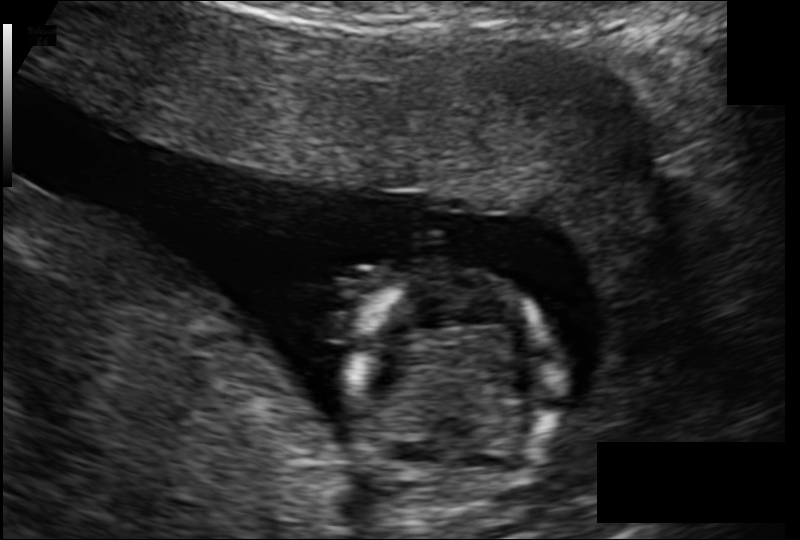
Estimate the fetal head circumference from this 2D ultrasound. Image width: 98.6 mm.

Head circumference: 93.3 mm.